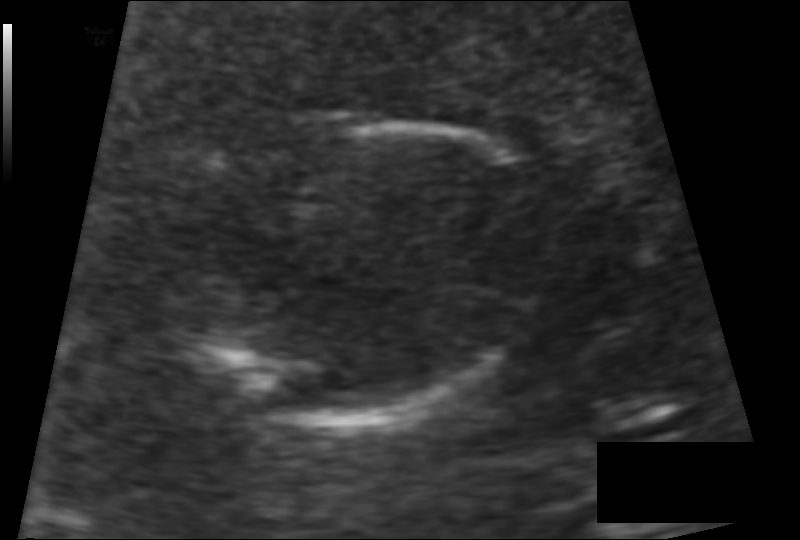
From this fetal ultrasound, estimate the head circumference (image width 74.1 mm).

Head circumference: 97.0 mm.